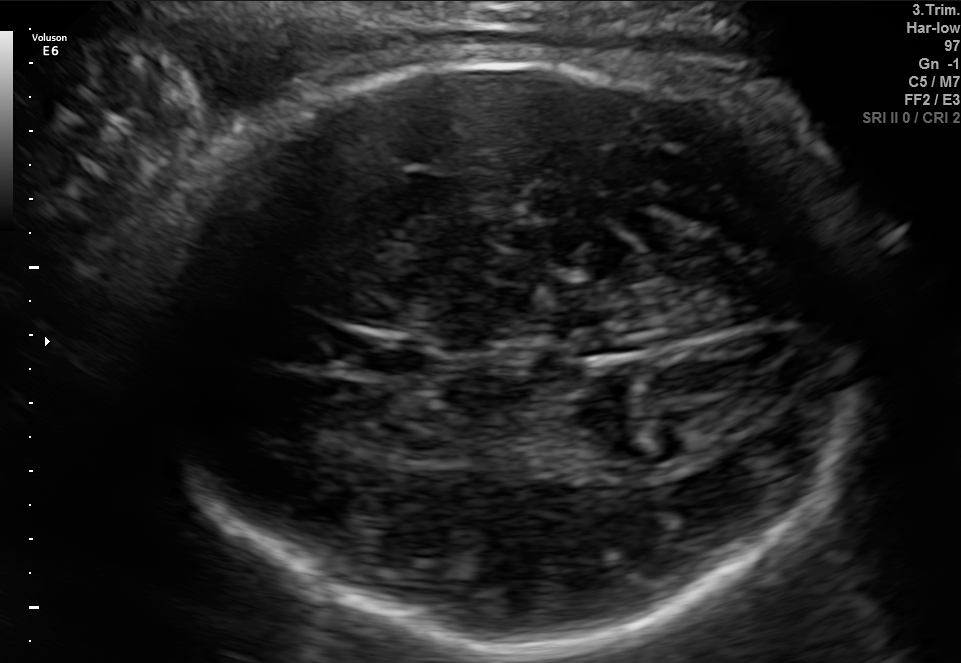
Which standard ultrasound plane is shown: fetal abdomen, fetal brain, fetal femur, fetal thorax, maternal cervix, or other? If it's fetal brain and one of the three standard brain planes (trans-thalamic, trans-cerebellum, trans-ventricular), name which.

Fetal brain (trans-thalamic plane)